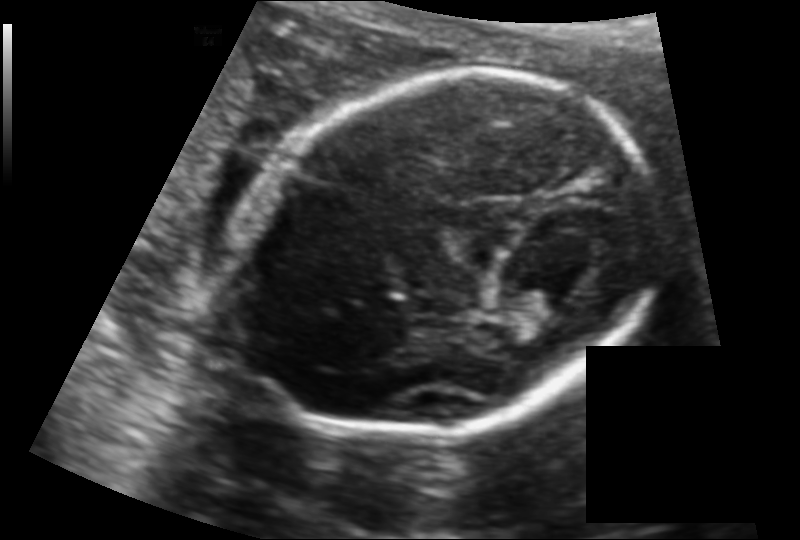
Estimate the fetal head circumference from this 2D ultrasound. Image width: 103.7 mm.

Head circumference: 167.7 mm.